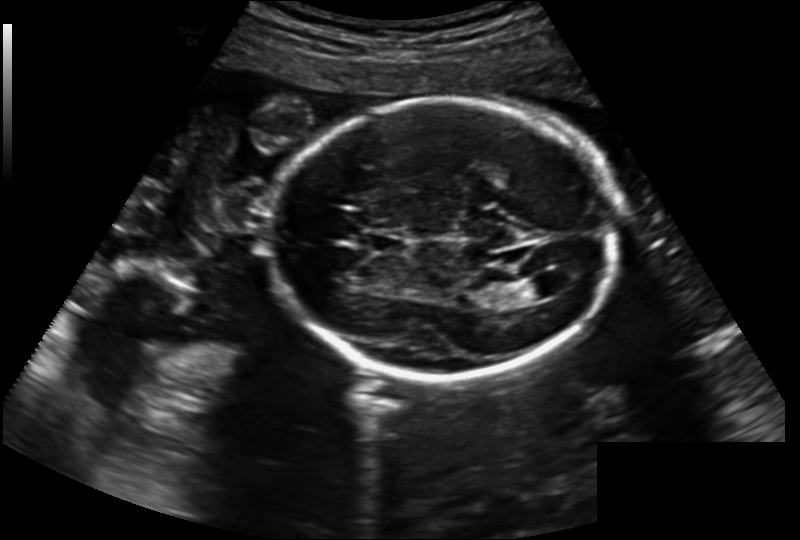
In this fetal head ultrasound, give bounding boxes for the head outline, cavum septum pellucidum (CSP), and lateral ventricle (LV), where visible. Image width: 161.7 mm.

Head: [267,100,618,378]
CSP: [368,231,405,252]
Lateral ventricle: [519,272,561,304]